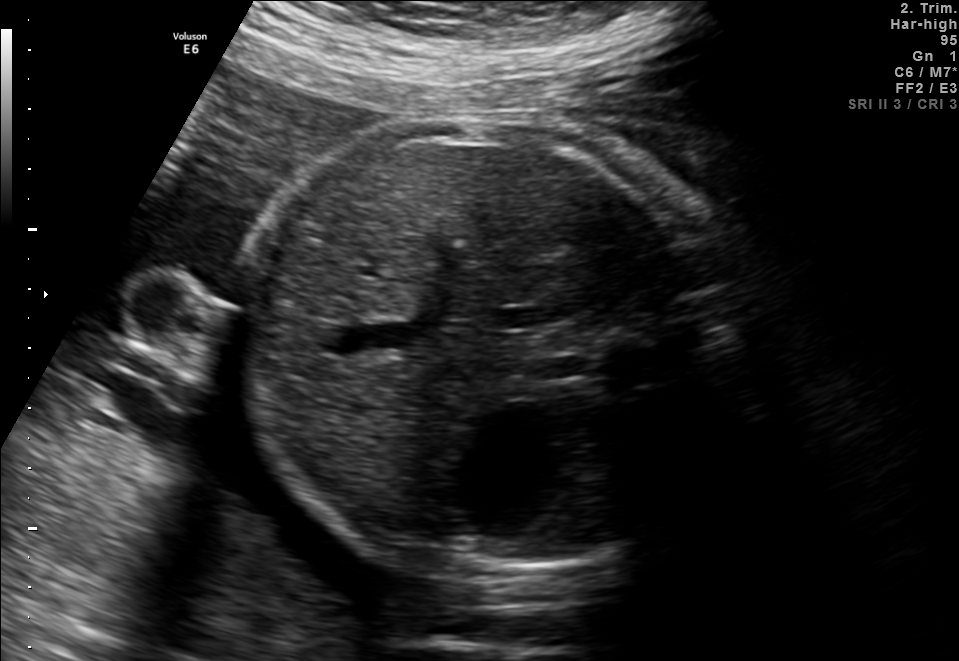
This is a 2D ultrasound frame. Does it show fetal abdomen, fetal brain, fetal femur, fetal thorax, maternal cervix, or other? If it's fetal brain and one of the three standard brain planes (trans-thalamic, trans-cerebellum, trans-ventricular), name which.

Fetal abdomen